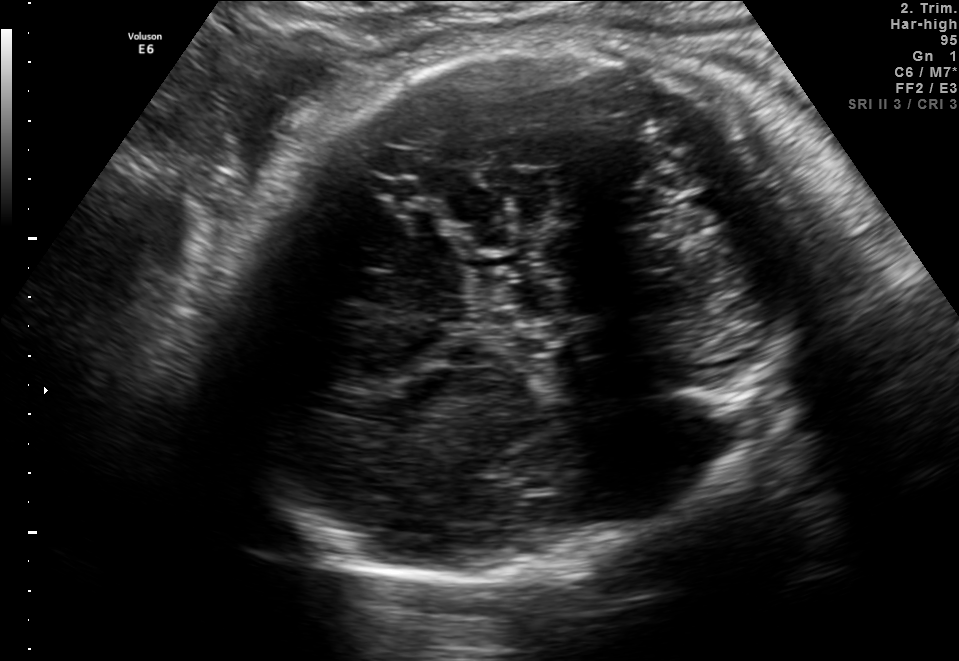
Fetal brain, trans-thalamic plane. Locate the fetal head and, if visible, the cavum septum pellucidum (CSP) and lateral ventricle (LV). Give bounding boxes as [x1,y1,x2,y2].

Head: [214,42,801,583]